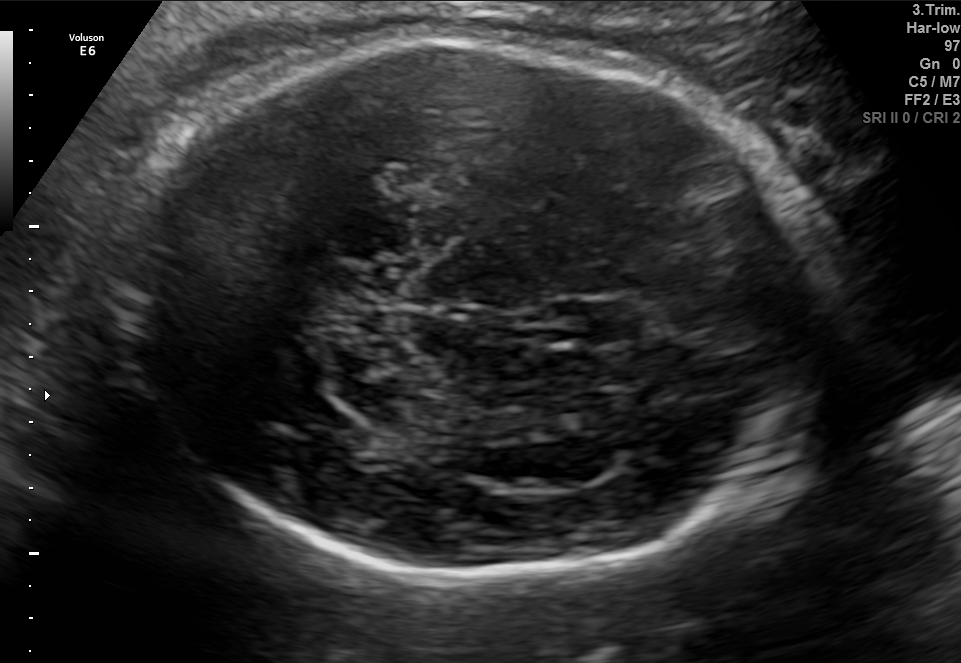
Fetal brain, trans-thalamic plane. Locate the fetal head and, if visible, the cavum septum pellucidum (CSP) and lateral ventricle (LV). Give bounding boxes as [x1,y1,x2,y2].

Head: [116,40,845,575]